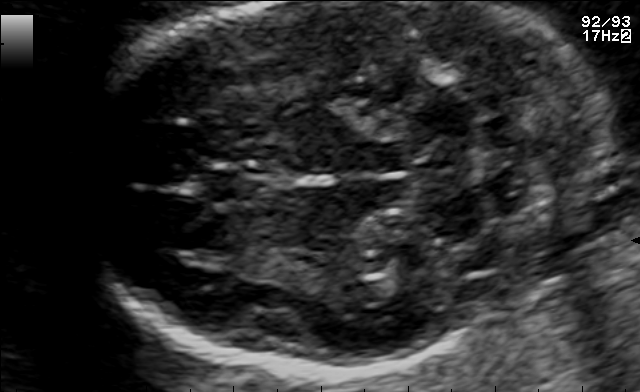
Which standard ultrasound plane is shown: fetal abdomen, fetal brain, fetal femur, fetal thorax, maternal cervix, or other? If it's fetal brain and one of the three standard brain planes (trans-thalamic, trans-cerebellum, trans-ventricular), name which.

Fetal brain (trans-cerebellum plane)